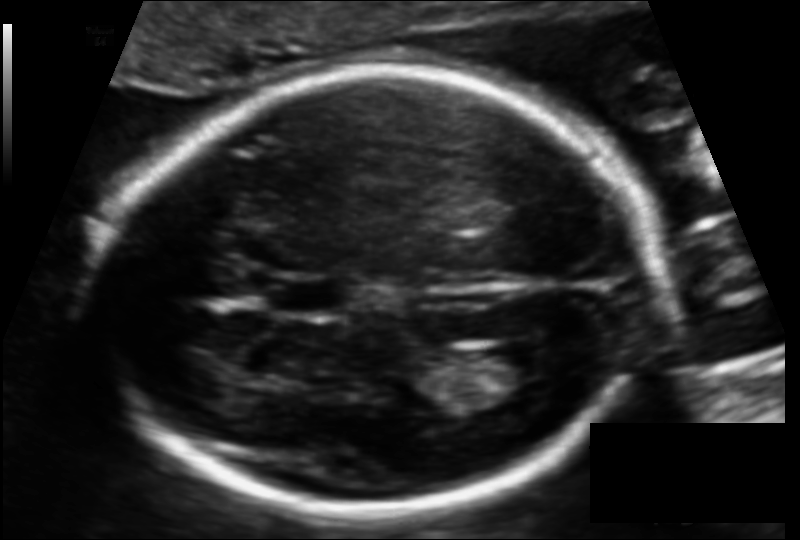
In this fetal head ultrasound, give the bounding box of the fetal head. Image width: 89.8 mm.

[94,69,652,511]